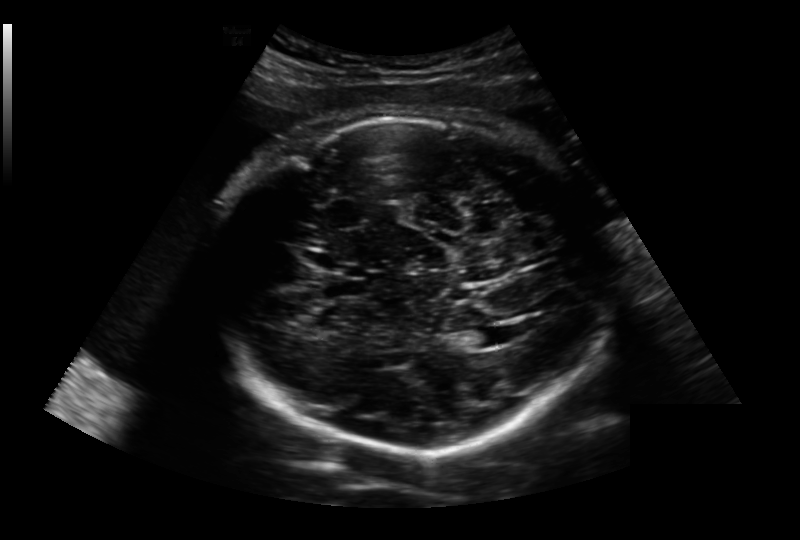
Measure the fetal head circumference shown in this ultrasound image. Image width: 188.7 mm.

Head circumference: 285.0 mm.